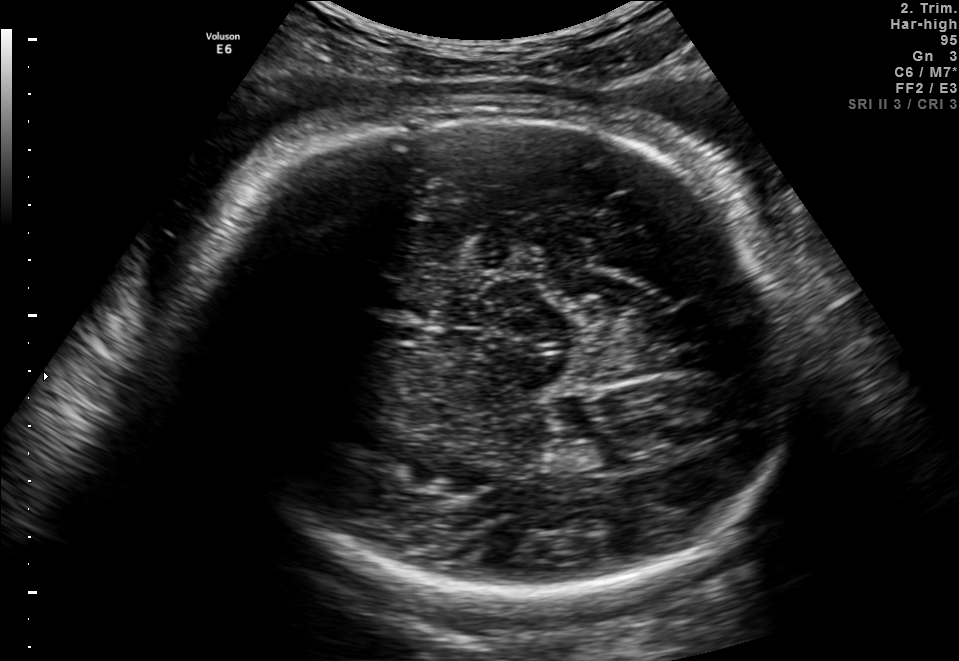
Fetal brain, trans-thalamic plane. Give [x1,y1,x2,y2] bounding boxes for each visible structure among: fetal head, CSP, LV.

Head: [193,116,804,601]